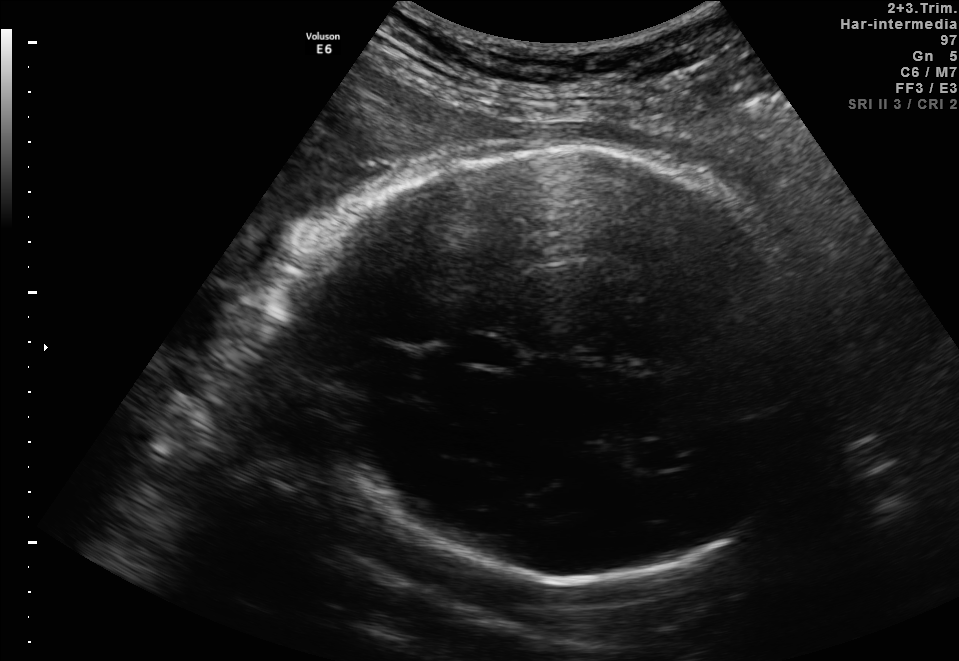
In this fetal brain, trans-thalamic plane, give the bounding box of the fetal head.

[276,144,841,581]